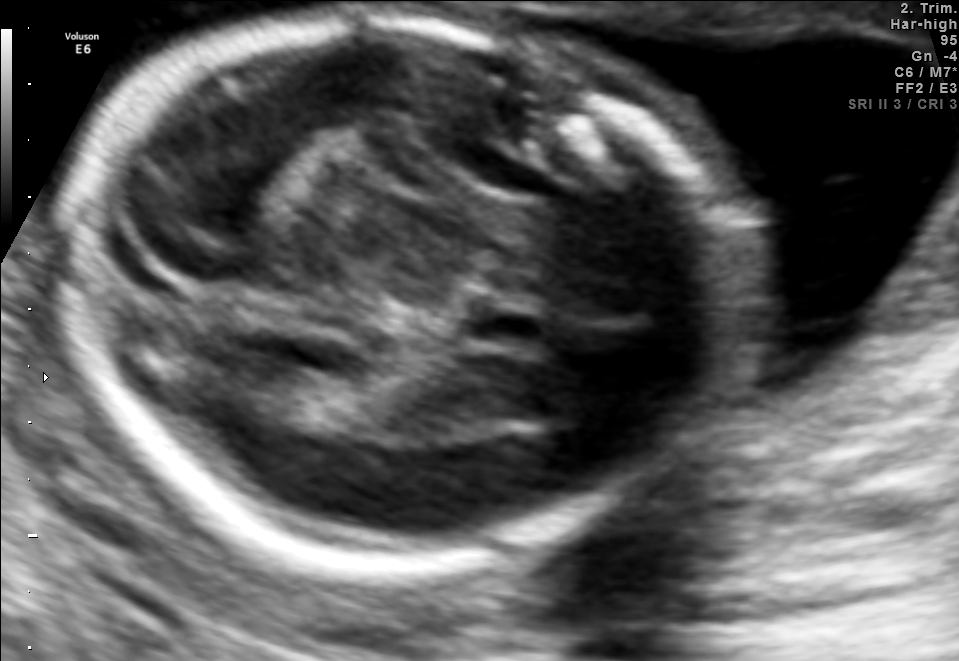
In this fetal brain, trans-thalamic plane, give bounding boxes for the head outline, cavum septum pellucidum (CSP), and lateral ventricle (LV), where visible.

Head: [65,17,710,570]
CSP: [465,295,548,355]